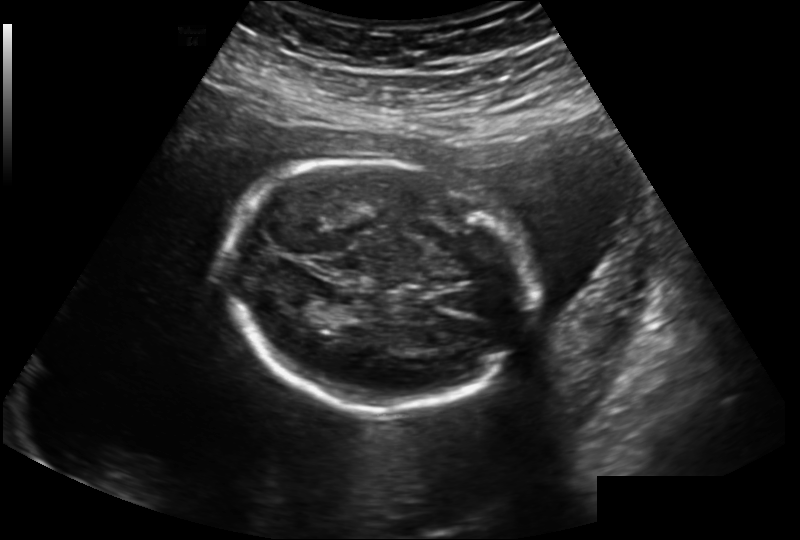
Measure the fetal head circumference shown in this ultrasound image. Image width: 161.6 mm.

Head circumference: 185.6 mm.